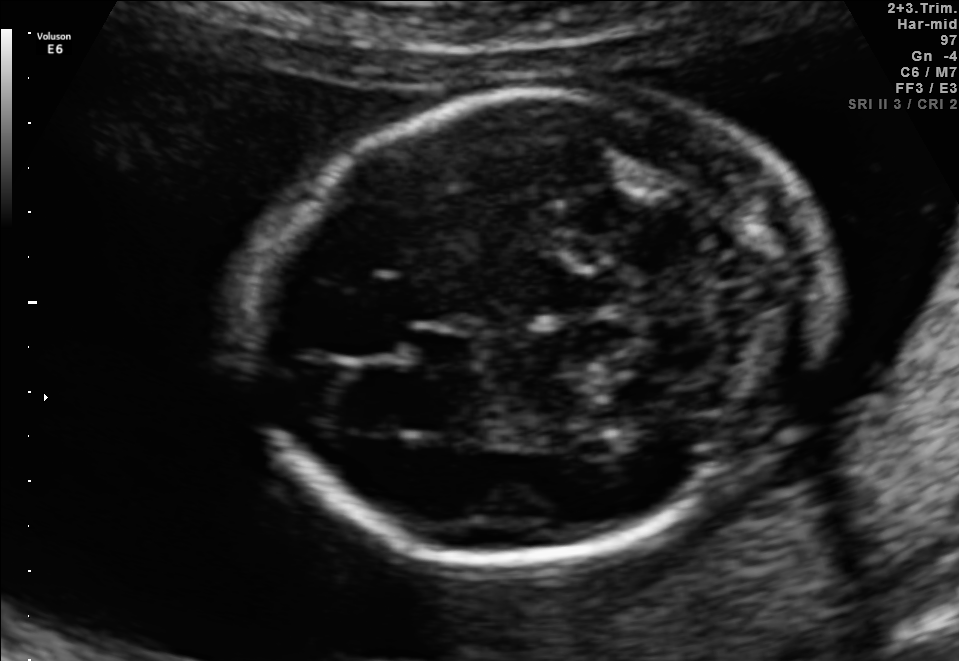
Fetal brain, trans-cerebellum plane. Give [x1,y1,x2,y2] bounding boxes for each visible structure among: fetal head, CSP, LV.

Head: [250,90,821,559]
CSP: [411,323,476,369]